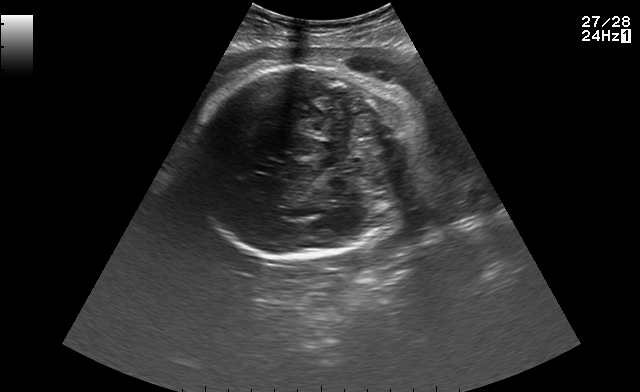
Which standard ultrasound plane is shown: fetal abdomen, fetal brain, fetal femur, fetal thorax, maternal cervix, or other? If it's fetal brain and one of the three standard brain planes (trans-thalamic, trans-cerebellum, trans-ventricular), name which.

Fetal brain (trans-cerebellum plane)